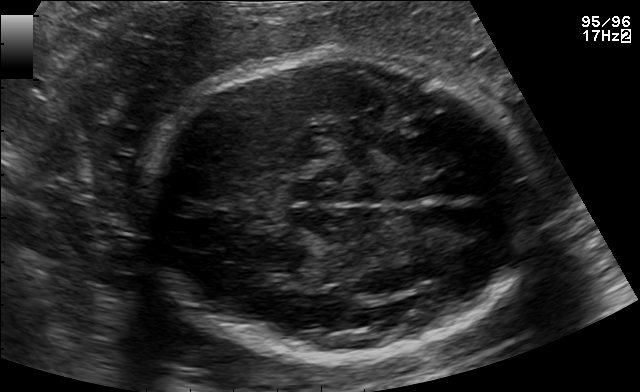
Fetal brain, trans-thalamic plane. Give [x1,y1,x2,y2] bounding boxes for each visible structure among: fetal head, CSP, LV.

Head: [146,55,529,358]